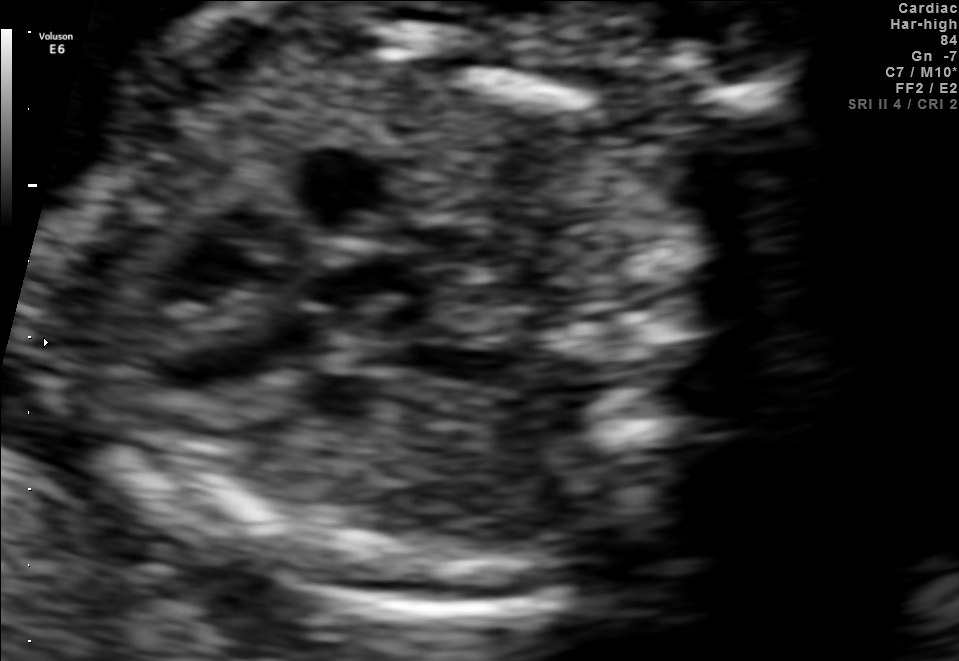
Which standard ultrasound plane is shown: fetal abdomen, fetal brain, fetal femur, fetal thorax, maternal cervix, or other? If it's fetal brain and one of the three standard brain planes (trans-thalamic, trans-cerebellum, trans-ventricular), name which.

Fetal thorax